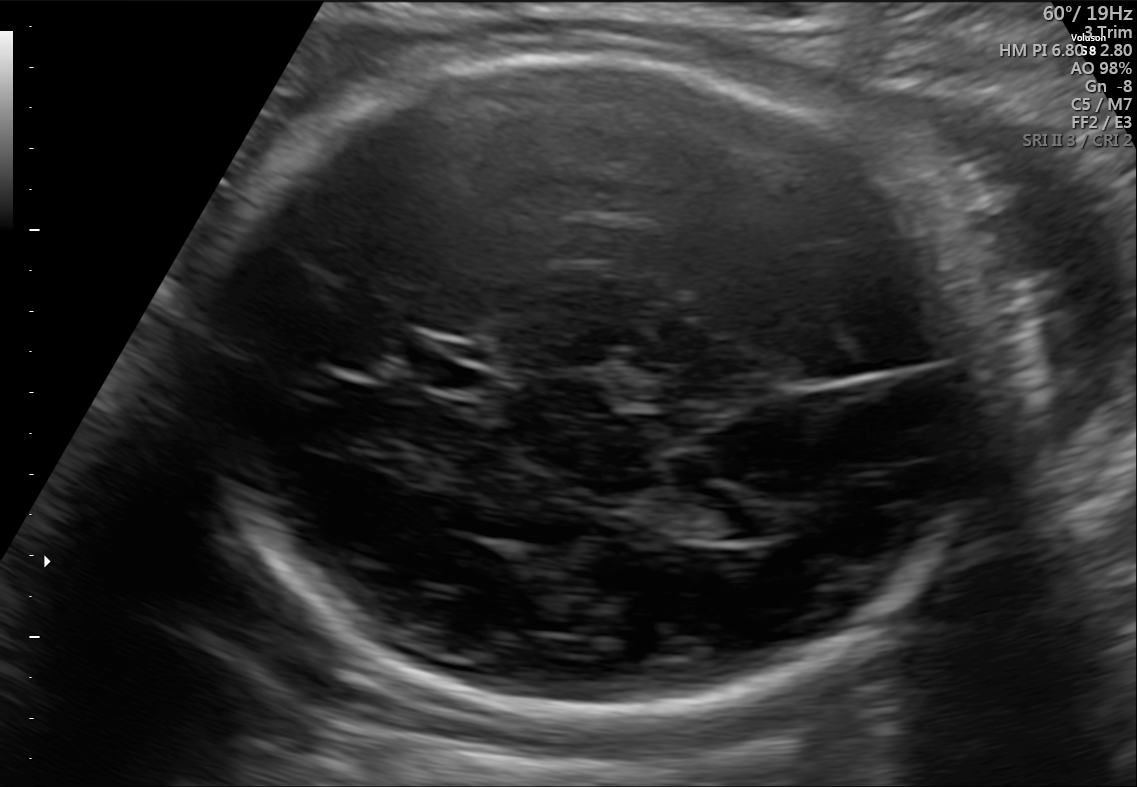
In this fetal brain, trans-ventricular plane, give the bounding box of the fetal head.

[173,51,988,736]